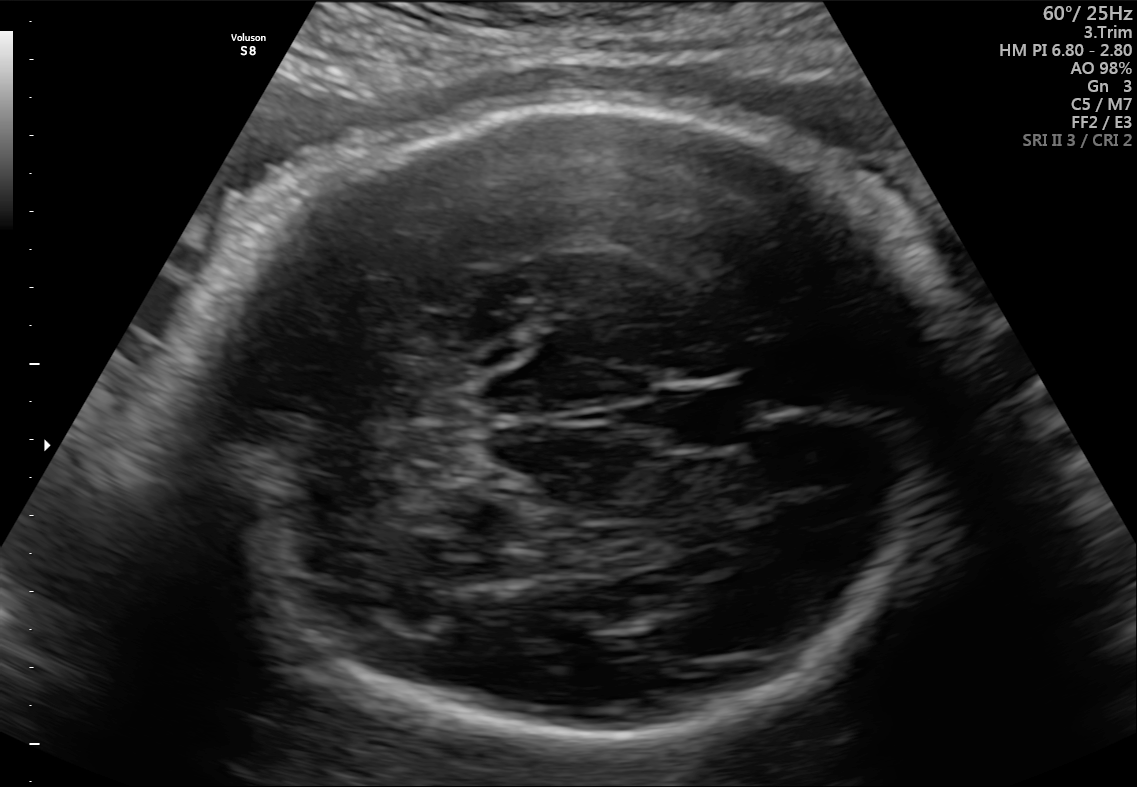
In this fetal brain, trans-cerebellum plane, give the bounding box of the fetal head.

[184,106,953,743]